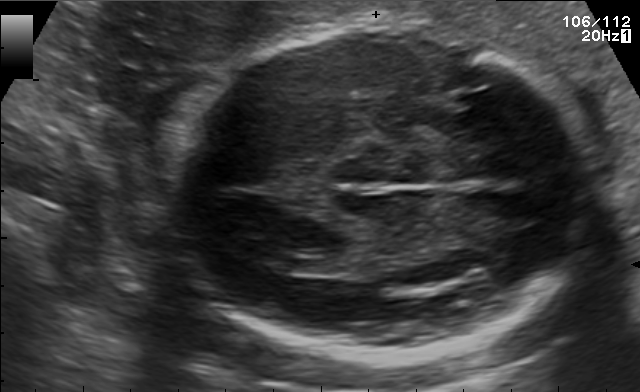
Classify this ultrasound image as one of these — fetal abdomen, fetal brain, fetal femur, fetal thorax, maternal cervix, or other. If it's fetal brain and one of the three standard brain planes (trans-thalamic, trans-cerebellum, trans-ventricular), name which.

Fetal brain (trans-ventricular plane)